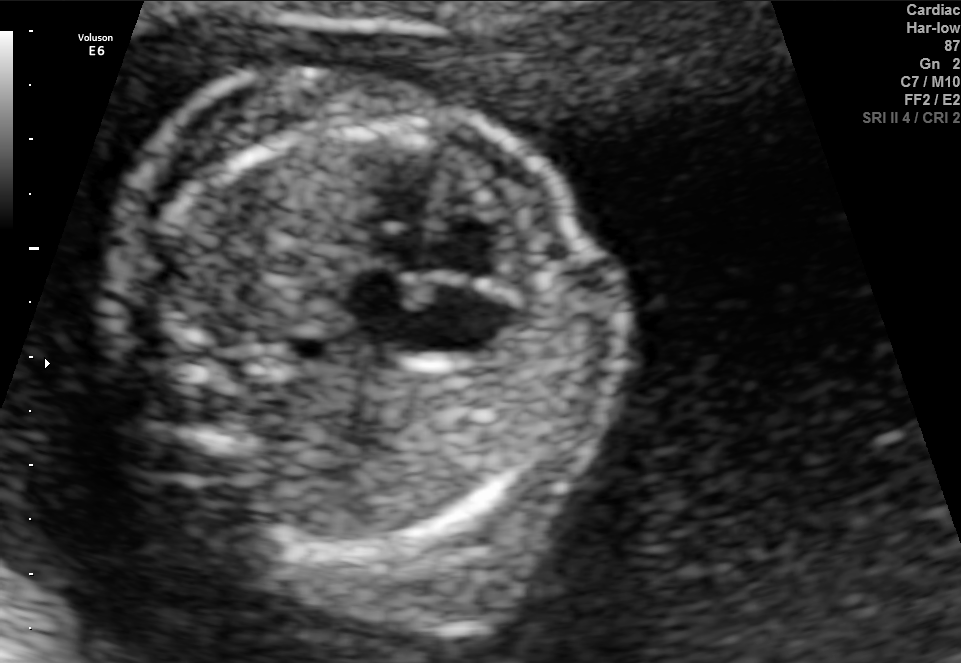
Classify this ultrasound image as one of these — fetal abdomen, fetal brain, fetal femur, fetal thorax, maternal cervix, or other. If it's fetal brain and one of the three standard brain planes (trans-thalamic, trans-cerebellum, trans-ventricular), name which.

Fetal thorax